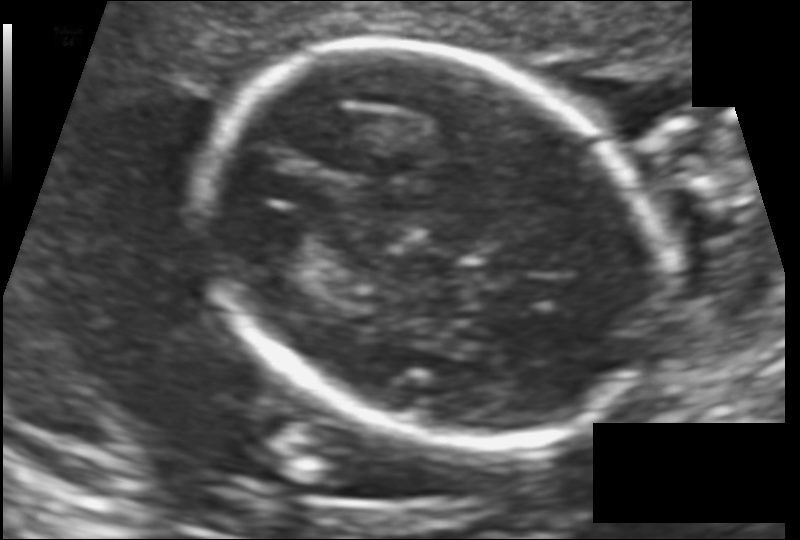
What is the fetal head circumference? Image width is 101.0 mm.

172.9 mm